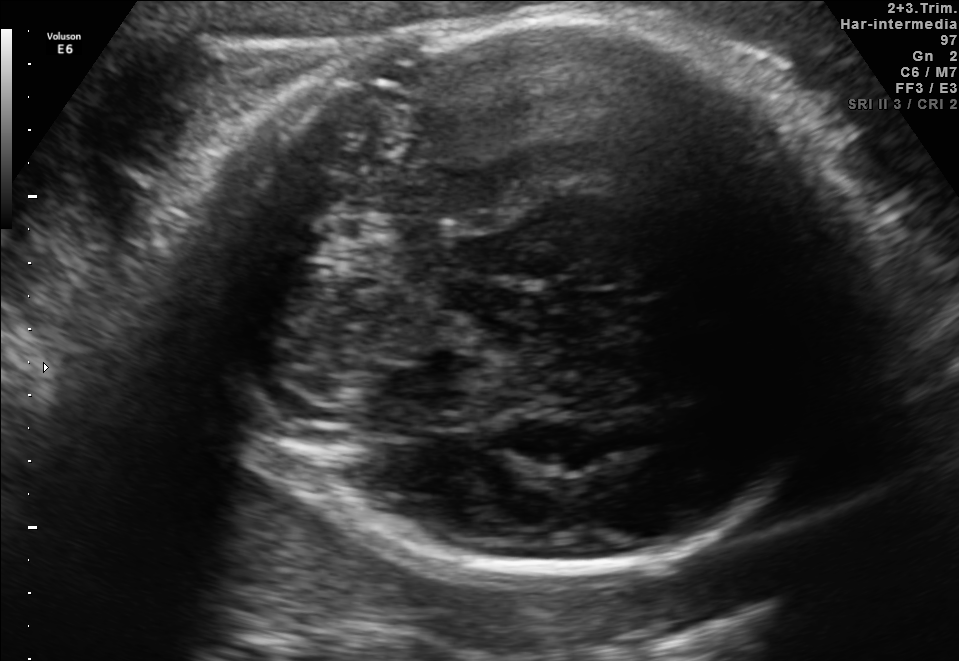
Classify this ultrasound image as one of these — fetal abdomen, fetal brain, fetal femur, fetal thorax, maternal cervix, or other. If it's fetal brain and one of the three standard brain planes (trans-thalamic, trans-cerebellum, trans-ventricular), name which.

Fetal brain (trans-thalamic plane)